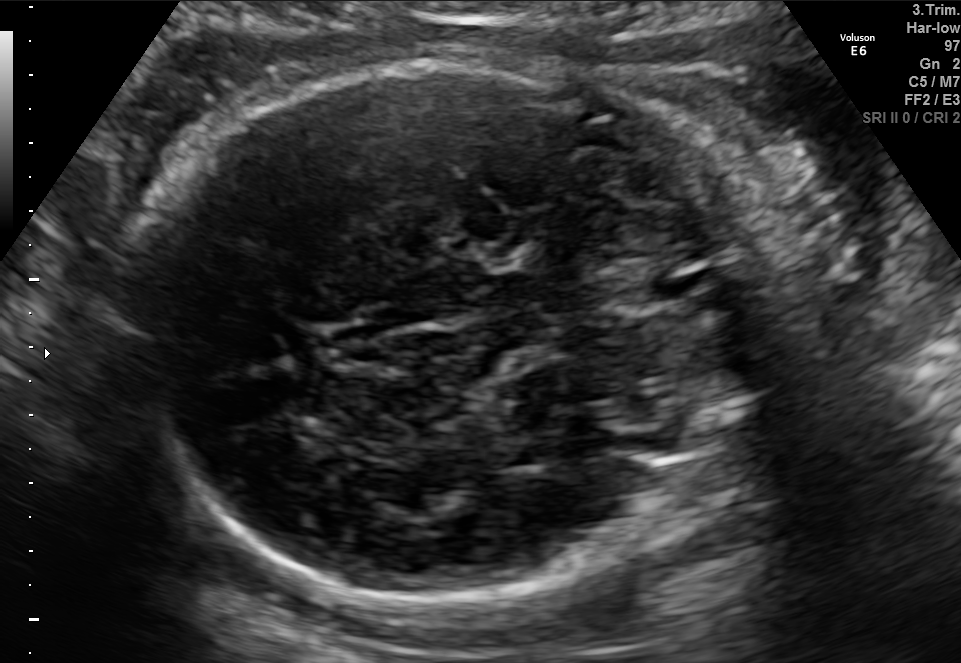
Fetal brain, trans-cerebellum plane. Locate the fetal head.

Head: [129,59,748,598]